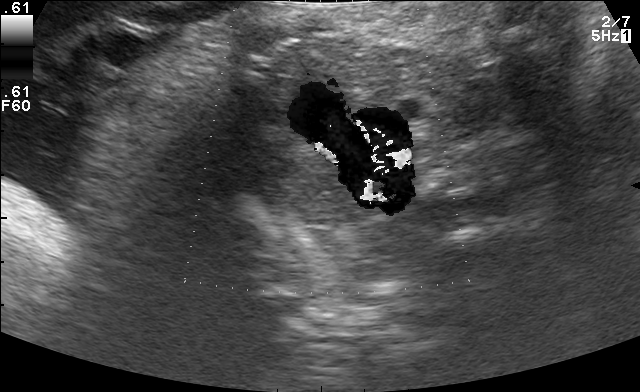
Classify this ultrasound image as one of these — fetal abdomen, fetal brain, fetal femur, fetal thorax, maternal cervix, or other. If it's fetal brain and one of the three standard brain planes (trans-thalamic, trans-cerebellum, trans-ventricular), name which.

Other